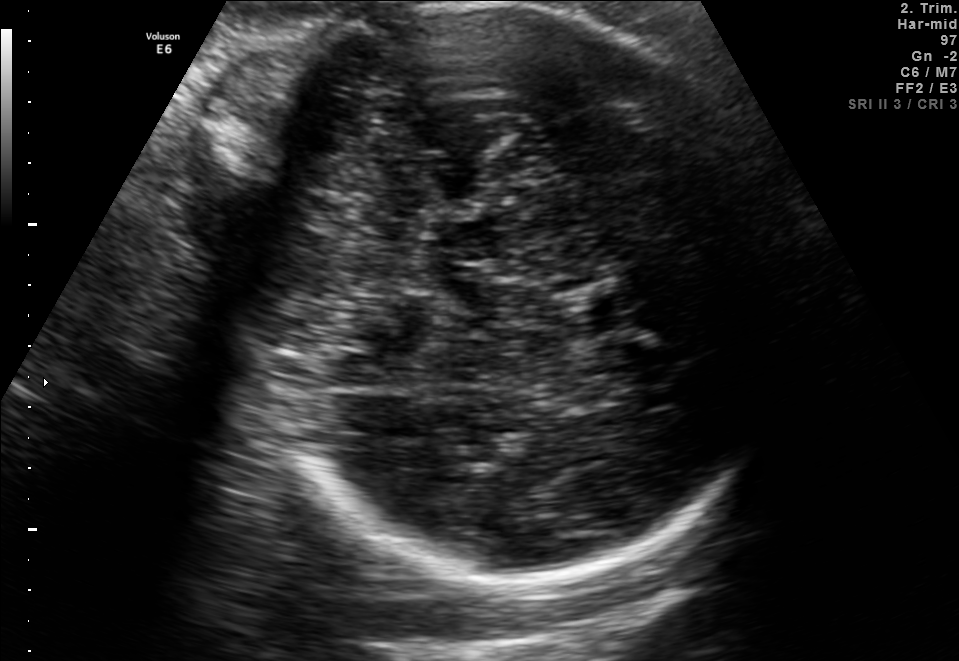
Fetal brain, trans-thalamic plane. Give [x1,y1,x2,y2] bounding boxes for each visible structure among: fetal head, CSP, LV.

Head: [242,2,775,585]